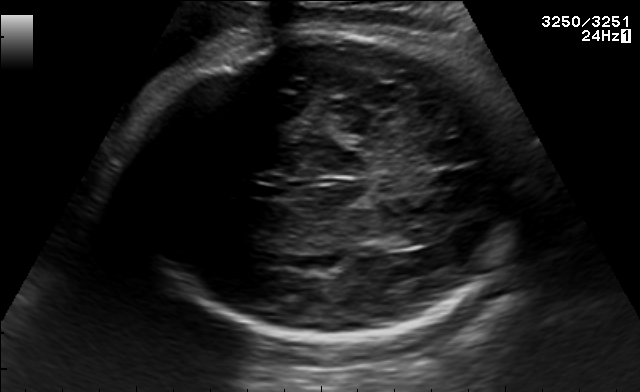
Fetal brain, trans-thalamic plane. Locate the fetal head and, if visible, the cavum septum pellucidum (CSP) and lateral ventricle (LV). Give bounding boxes as [x1,y1,x2,y2].

Head: [124,33,517,339]
CSP: [250,183,283,200]
Lateral ventricle: [377,226,432,252]